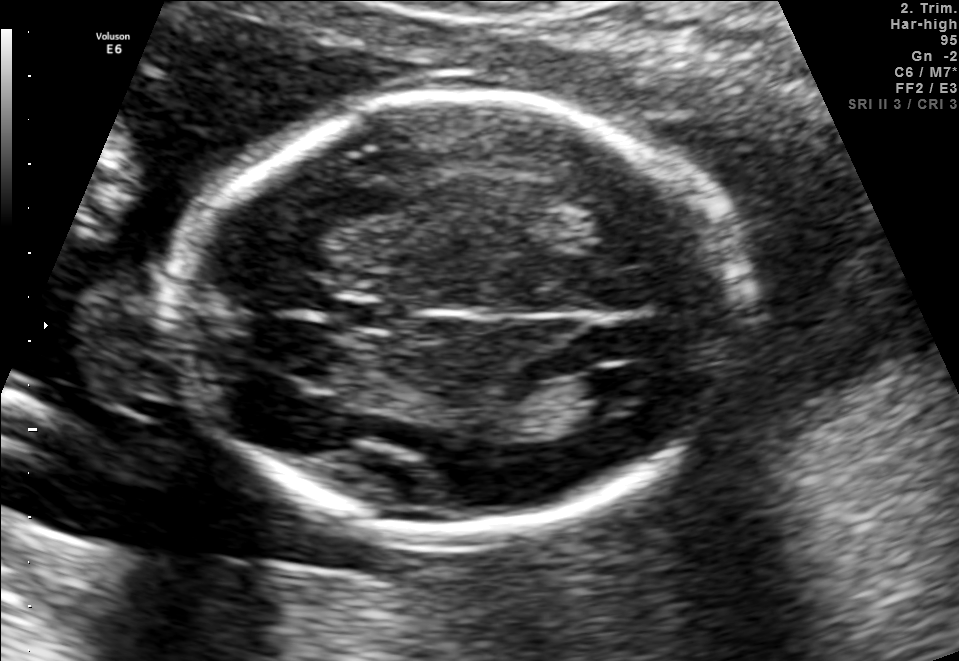
Identify the standard plane in this ultrasound image: fetal abdomen, fetal brain, fetal femur, fetal thorax, maternal cervix, or other. If it's fetal brain and one of the three standard brain planes (trans-thalamic, trans-cerebellum, trans-ventricular), name which.

Fetal brain (trans-ventricular plane)